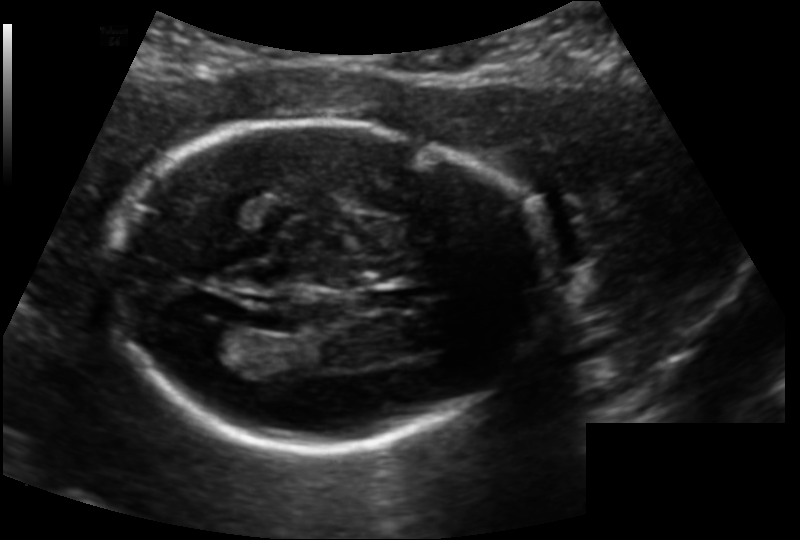
Fetal head ultrasound. Image width: 111.5 mm. Where is the lateral ventricle?

Lateral ventricle bounding box: [184,318,242,358]